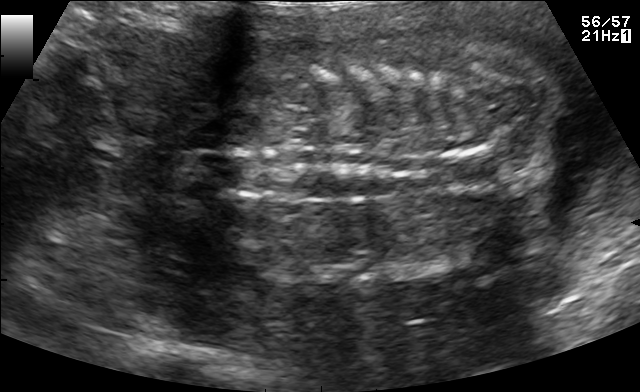
Identify the standard plane in this ultrasound image: fetal abdomen, fetal brain, fetal femur, fetal thorax, maternal cervix, or other. If it's fetal brain and one of the three standard brain planes (trans-thalamic, trans-cerebellum, trans-ventricular), name which.

Other